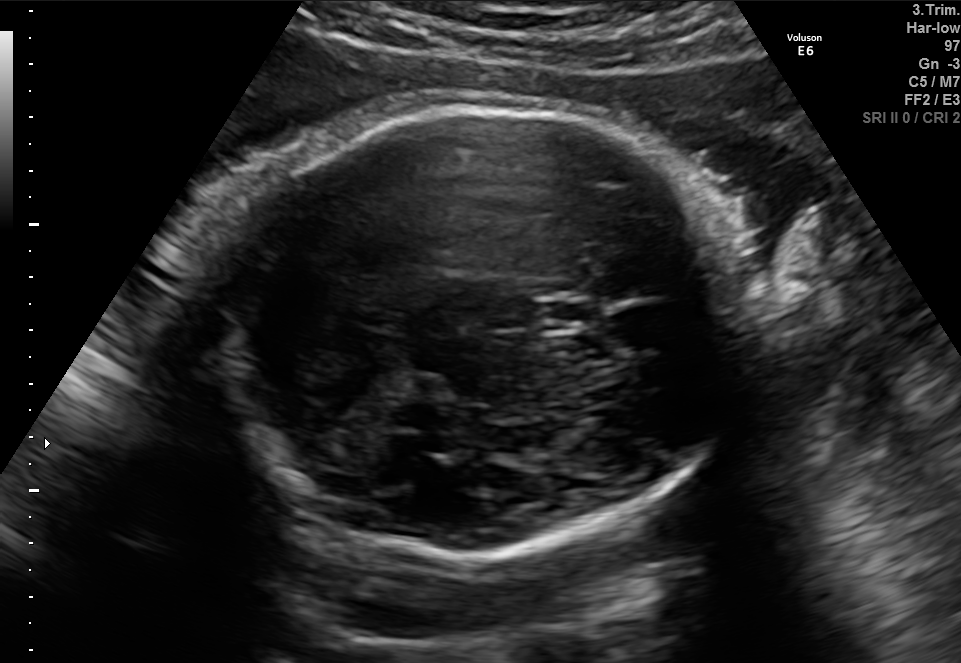
In this fetal brain, trans-thalamic plane, give the bounding box of the cavum septum pellucidum.

[534,299,596,330]